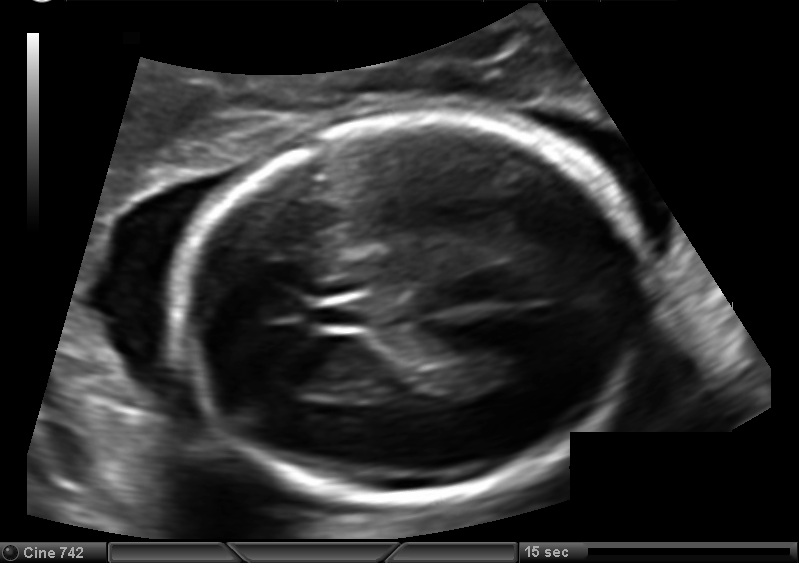
What is the fetal head circumference? Image width is 101.4 mm.

178.4 mm